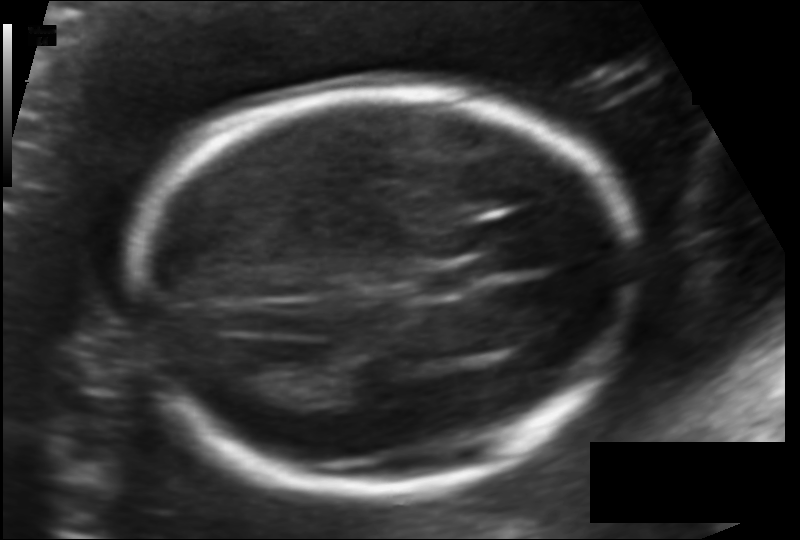
Measure the fetal head circumference shown in this ultrasound image. Image width: 99.3 mm.

Head circumference: 182.1 mm.